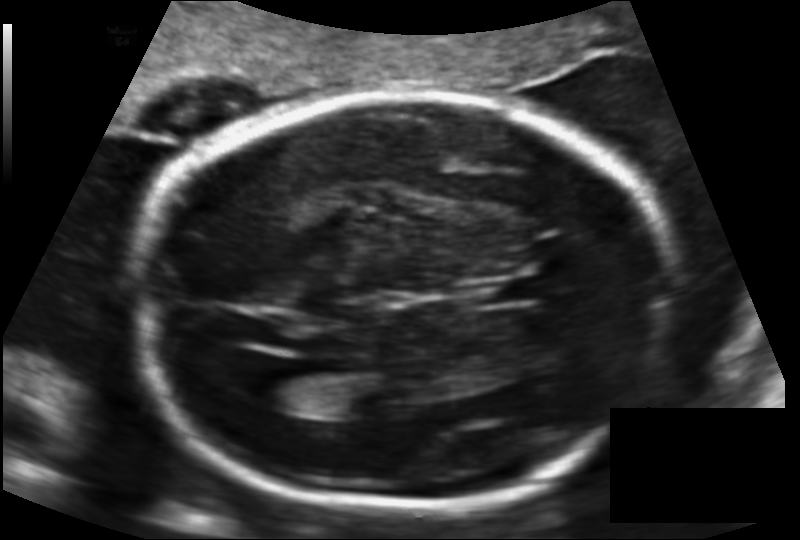
In this fetal head ultrasound, give bounding boxes for the head outline, cavum septum pellucidum (CSP), and lateral ventricle (LV), where visible. Image width: 113.0 mm.

Head: [131,96,677,508]
CSP: [468,275,538,308]
Lateral ventricle: [243,358,320,415]